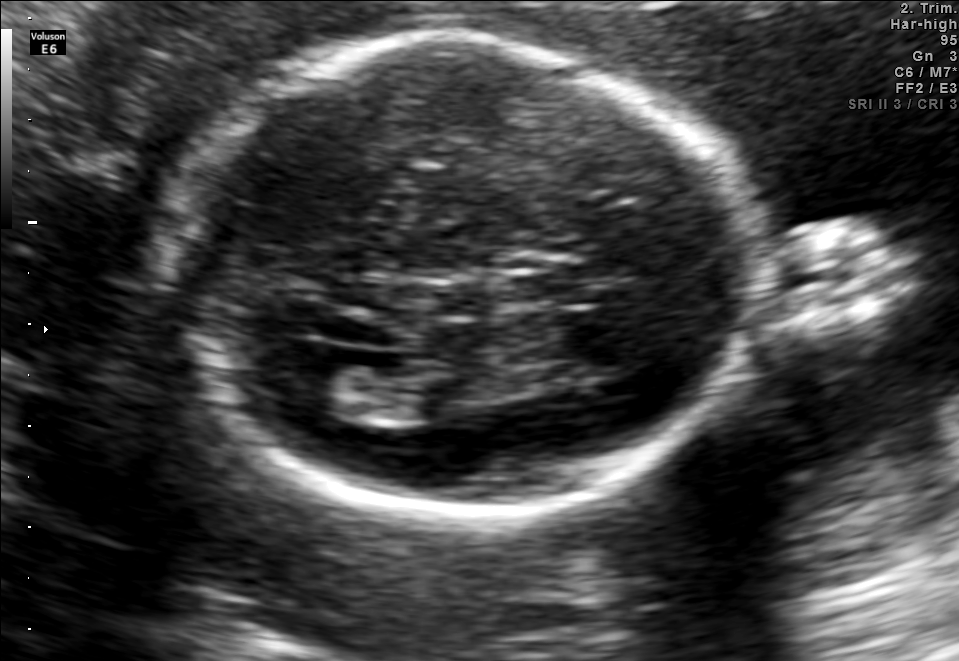
In this fetal brain, trans-ventricular plane, give the bounding box of the fetal head.

[154,32,769,521]